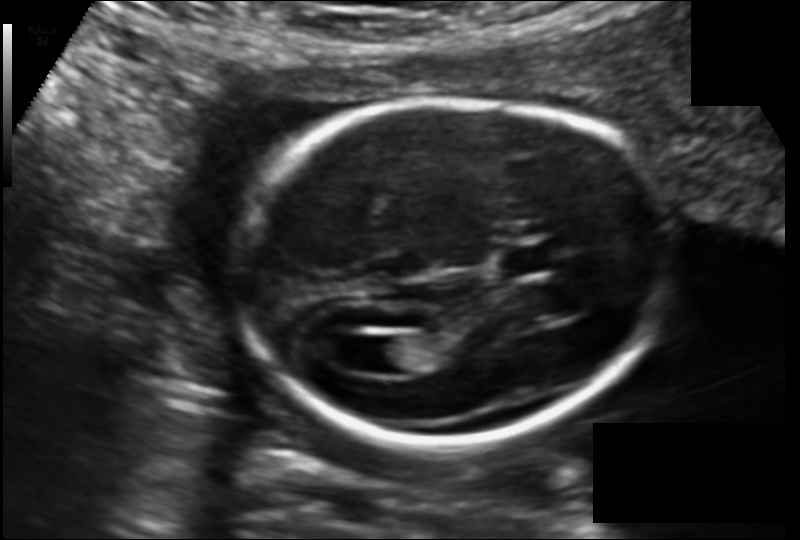
In this fetal head ultrasound, give the bounding box of the fetal head. Image width: 107.8 mm.

[238,98,669,444]